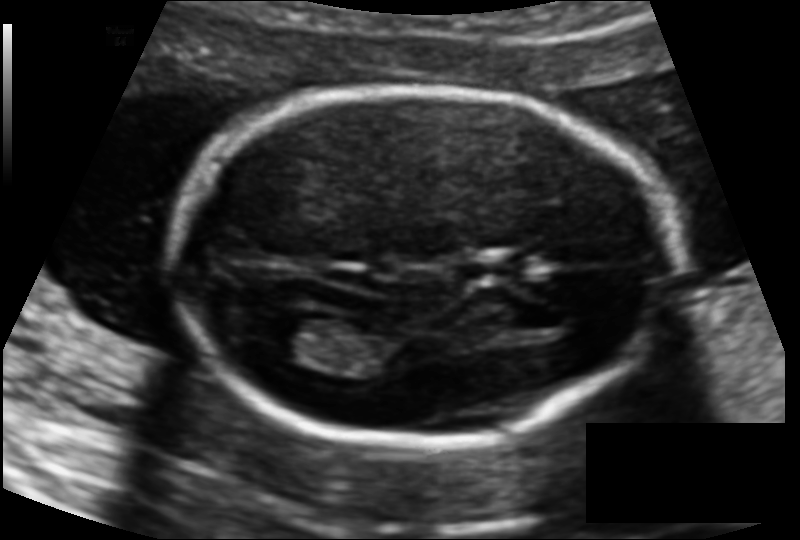
Fetal head ultrasound. Image width: 91.5 mm. Locate the fetal head and, if visible, the cavum septum pellucidum (CSP) and lateral ventricle (LV). Give bounding boxes as [x1,y1,x2,y2].

Head: [173,86,677,444]
CSP: [453,255,517,285]
Lateral ventricle: [257,312,334,366]